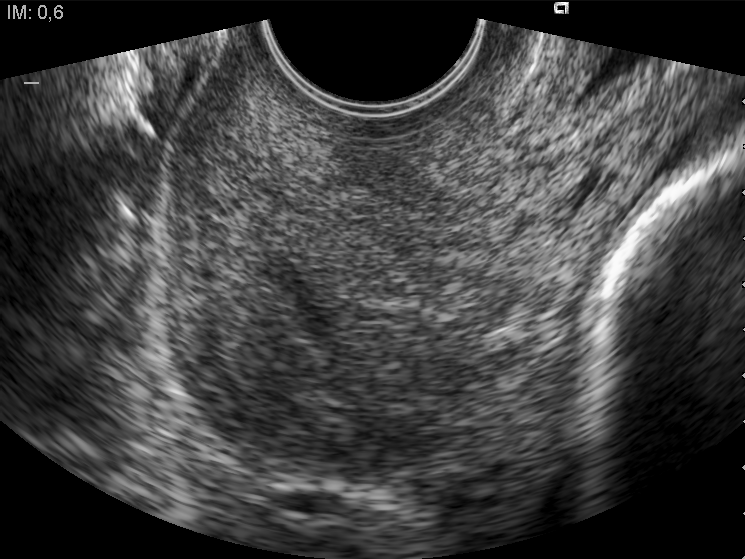
Classify this ultrasound image as one of these — fetal abdomen, fetal brain, fetal femur, fetal thorax, maternal cervix, or other. If it's fetal brain and one of the three standard brain planes (trans-thalamic, trans-cerebellum, trans-ventricular), name which.

Maternal cervix